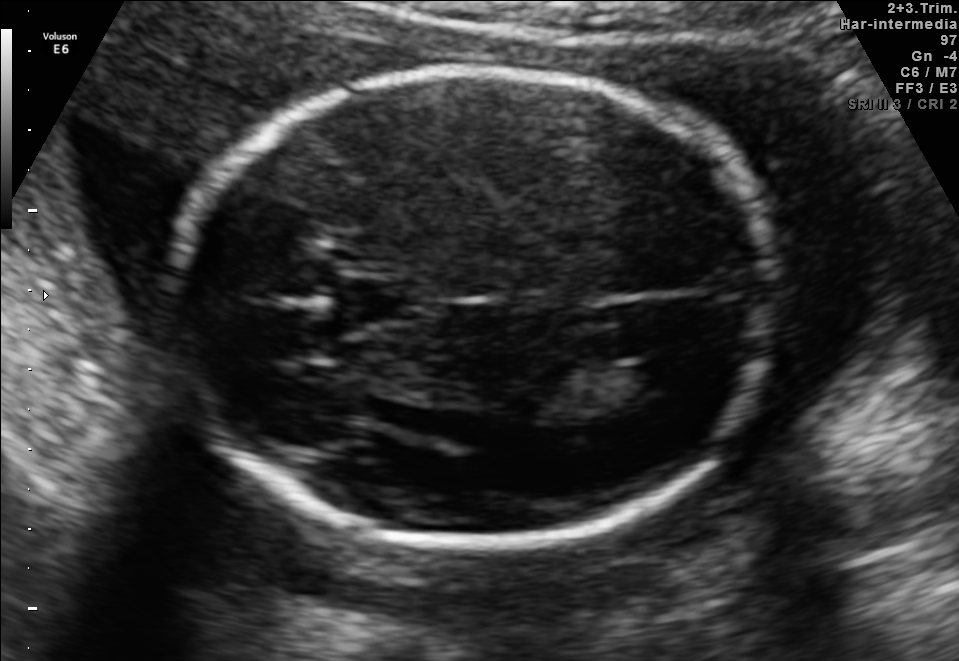
Fetal brain, trans-ventricular plane. Locate the fetal head.

Head: [155,58,798,557]